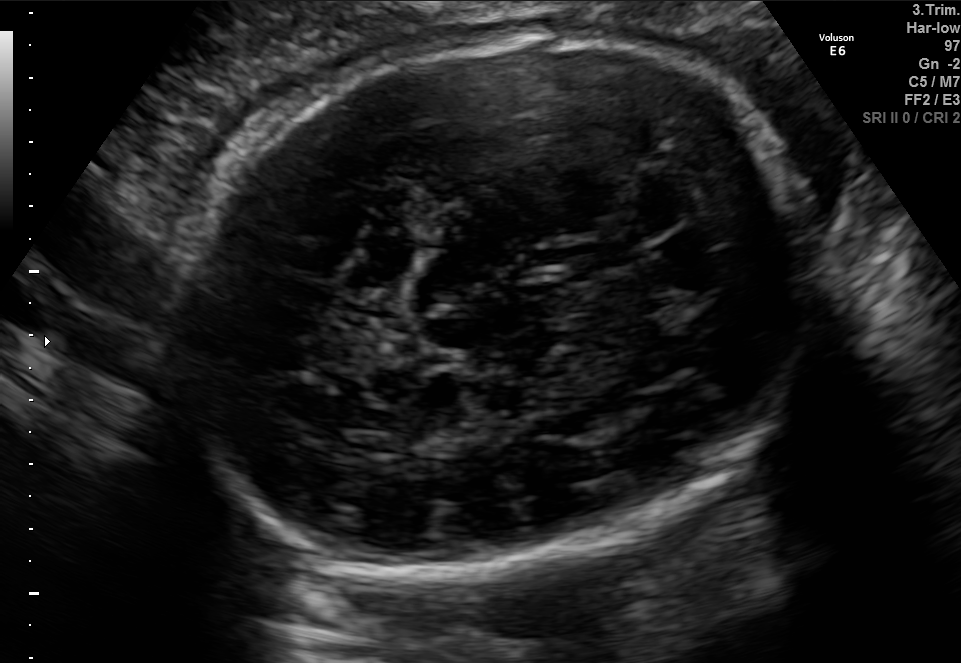
Fetal brain, trans-thalamic plane. Locate the fetal head.

Head: [183,34,802,581]